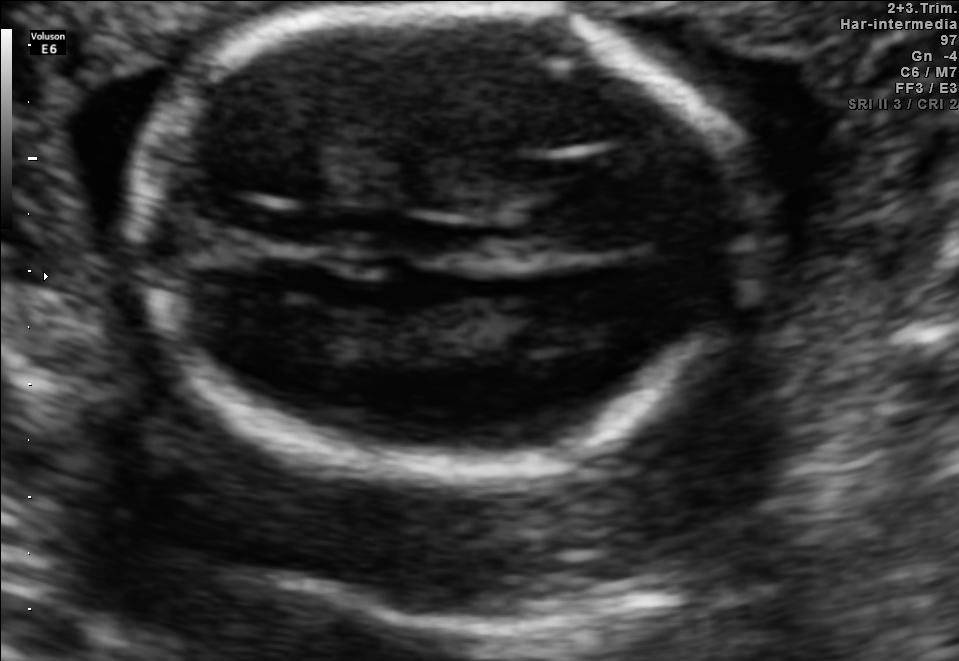
In this fetal brain, trans-thalamic plane, give the bounding box of the fetal head.

[134,9,765,480]